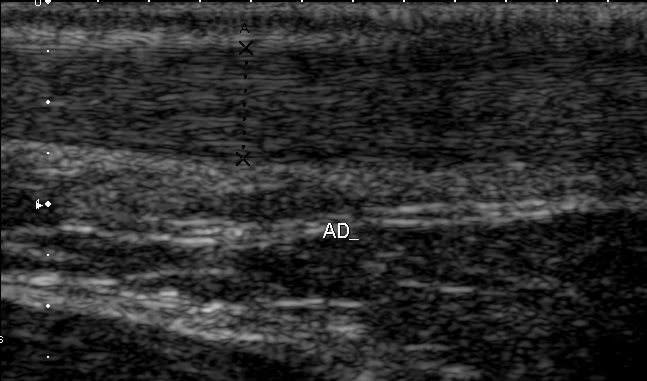
Classify this ultrasound image as one of these — fetal abdomen, fetal brain, fetal femur, fetal thorax, maternal cervix, or other. If it's fetal brain and one of the three standard brain planes (trans-thalamic, trans-cerebellum, trans-ventricular), name which.

Other